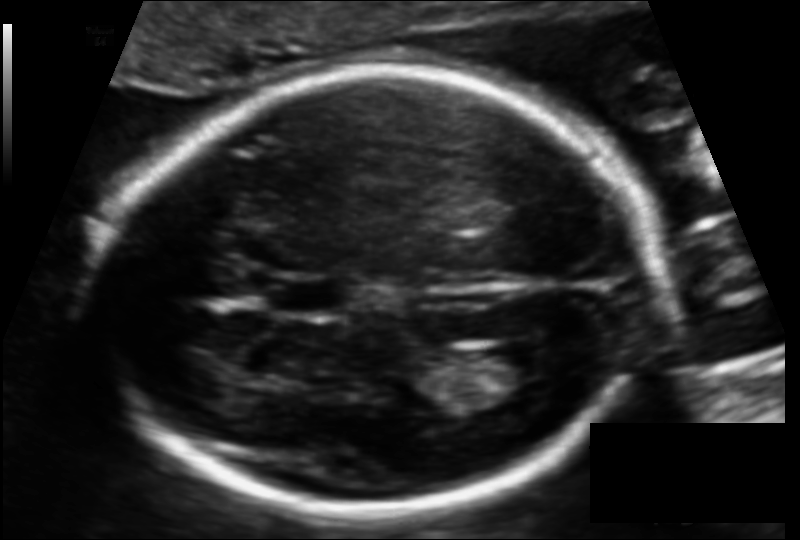
In this fetal head ultrasound, give bounding boxes for the head outline, cavum septum pellucidum (CSP), and lateral ventricle (LV), where visible. Image width: 89.8 mm.

Head: [94,69,652,511]
CSP: [265,277,343,315]
Lateral ventricle: [477,331,560,394]